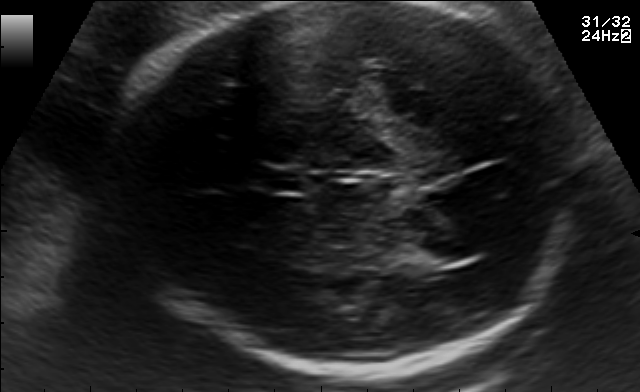
Fetal brain, trans-thalamic plane. Where is the cavum septum pellucidum?

CSP bounding box: [267,168,307,192]